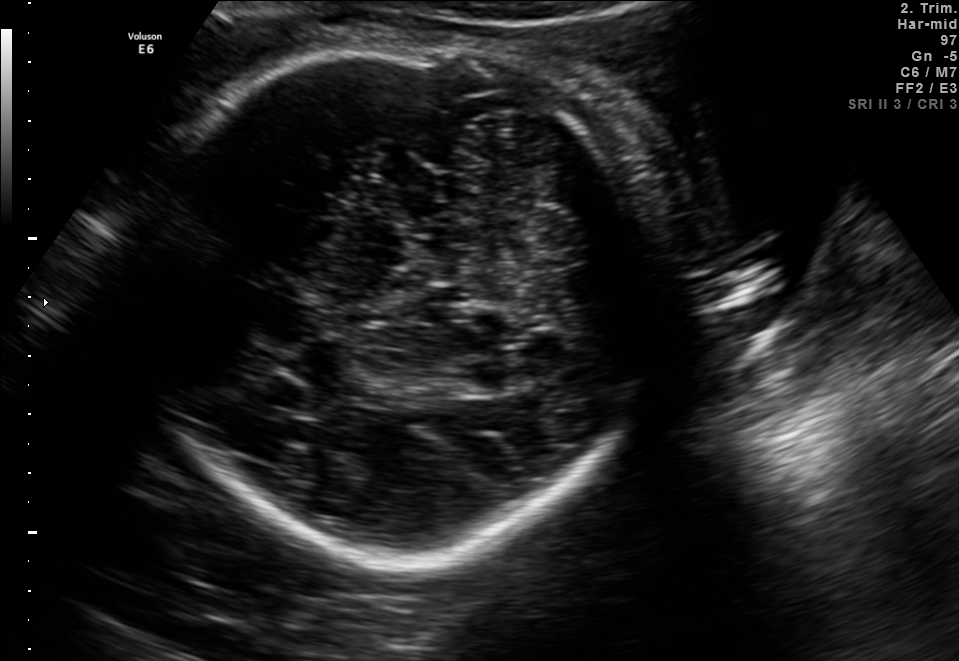
In this fetal brain, trans-cerebellum plane, give bounding boxes for the head outline, cavum septum pellucidum (CSP), and lateral ventricle (LV), where visible.

Head: [134,45,649,554]